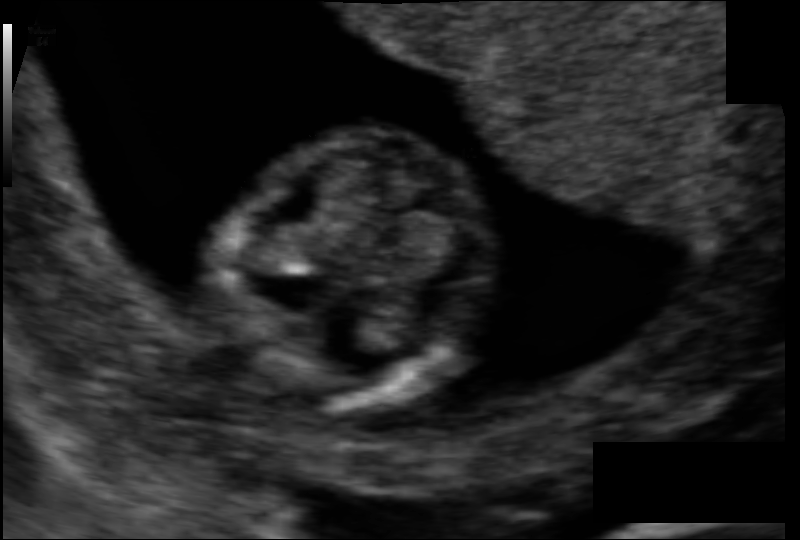
Fetal head ultrasound. Image width: 61.7 mm. Give [x1,y1,x2,y2] bounding boxes for each visible structure among: fetal head, CSP, LV.

Head: [221,130,494,408]